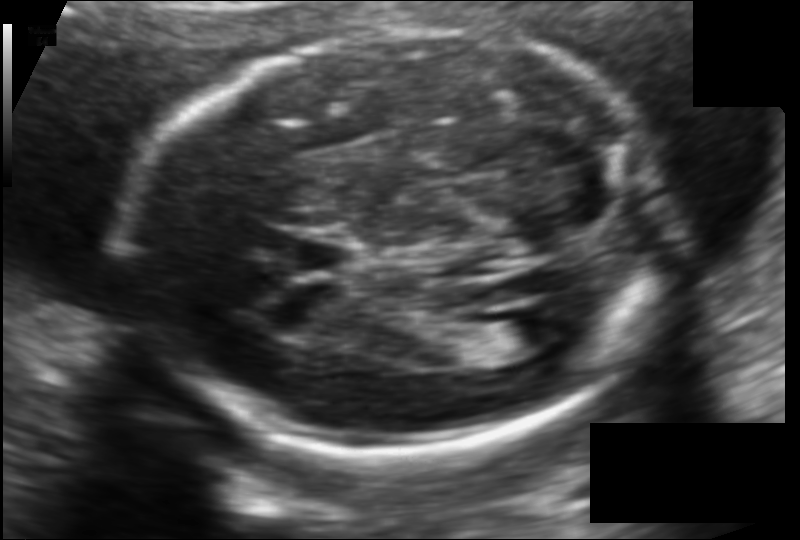
Fetal head ultrasound. Image width: 94.7 mm. Locate the lateral ventricle.

Lateral ventricle: [482,305,568,363]